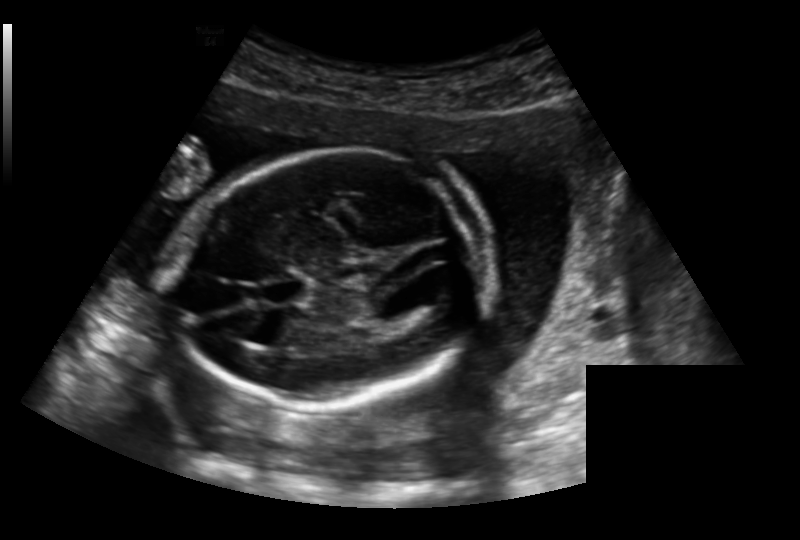
In this fetal head ultrasound, give the bounding box of the cavum septum pellucidum. Image width: 152.5 mm.

[263,275,307,306]